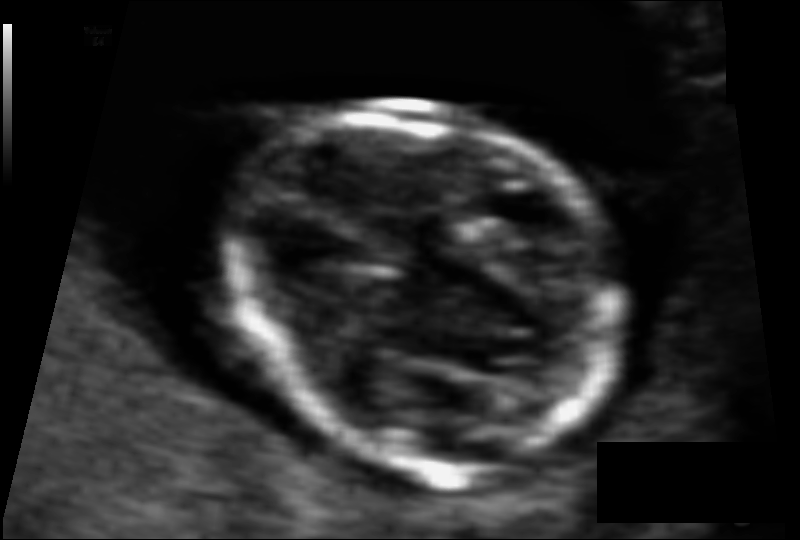
In this fetal head ultrasound, give bounding boxes for the head outline, cavum septum pellucidum (CSP), and lateral ventricle (LV), where visible. Image width: 50.5 mm.

Head: [231,100,624,472]